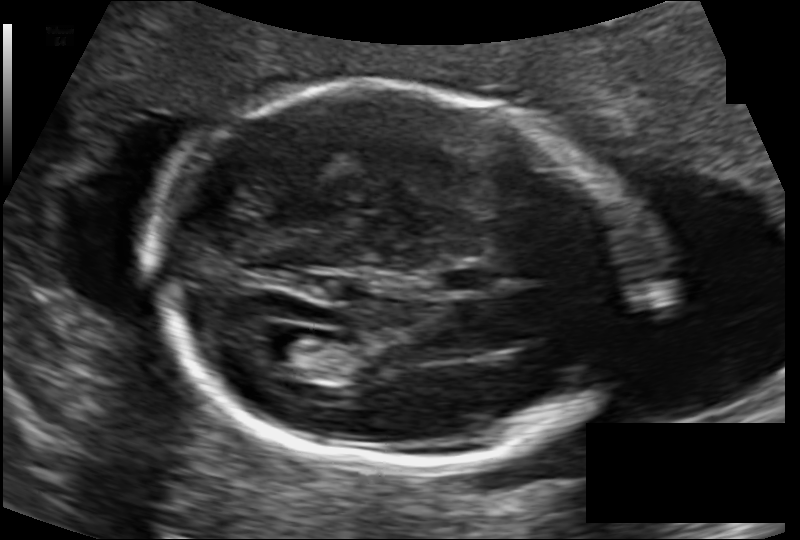
In this fetal head ultrasound, give the bounding box of the cavum septum pellucidum. Image width: 95.8 mm.

[442,267,494,292]